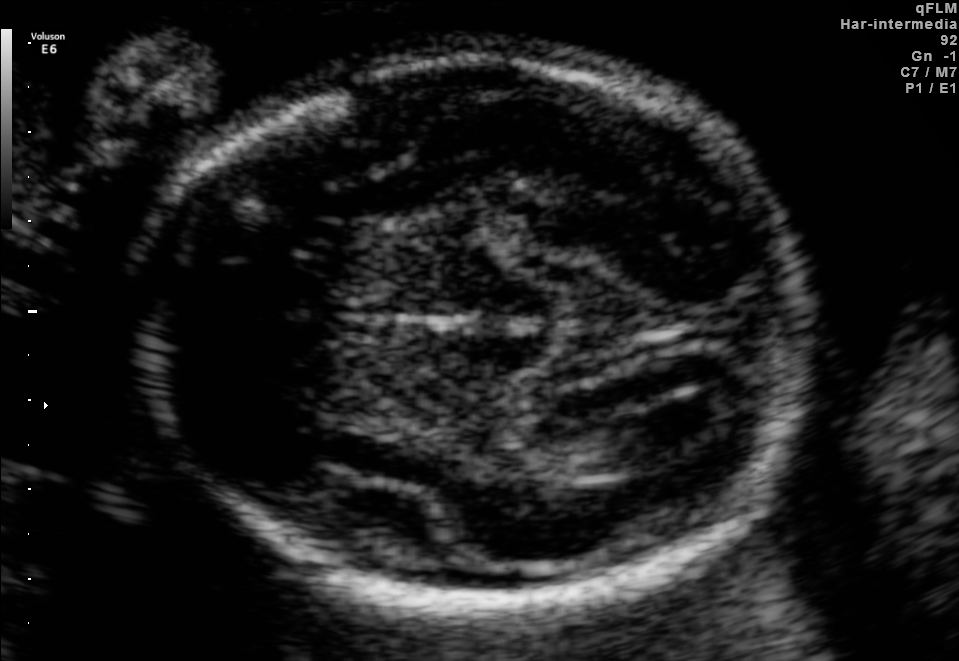
Fetal brain, trans-thalamic plane. Where is the lateral ventricle?

Lateral ventricle bounding box: [554,395,710,481]